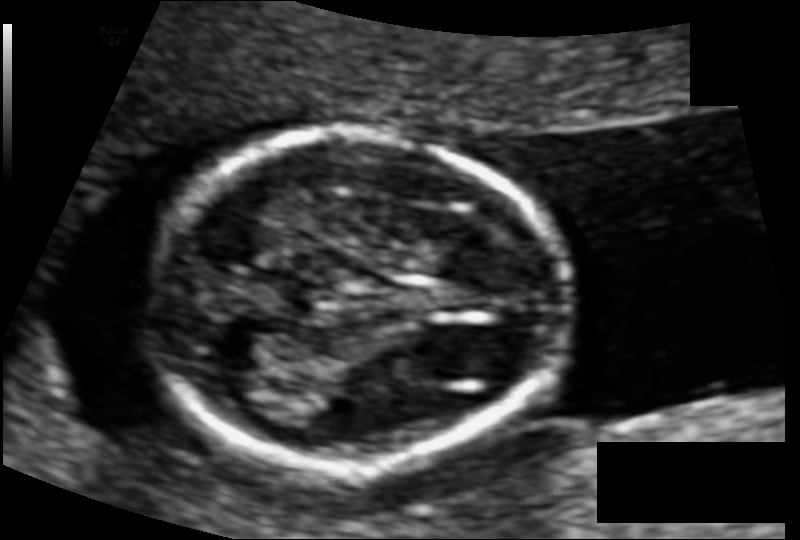
Estimate the fetal head circumference from this 2D ultrasound. Image width: 66.8 mm.

Head circumference: 101.5 mm.